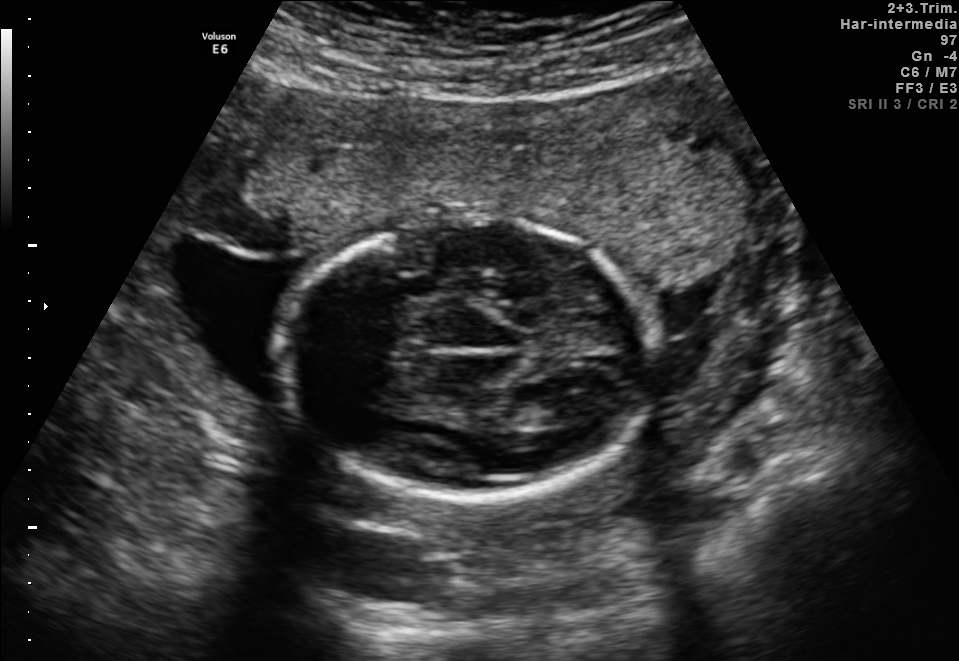
Identify the standard plane in this ultrasound image: fetal abdomen, fetal brain, fetal femur, fetal thorax, maternal cervix, or other. If it's fetal brain and one of the three standard brain planes (trans-thalamic, trans-cerebellum, trans-ventricular), name which.

Fetal brain (trans-thalamic plane)